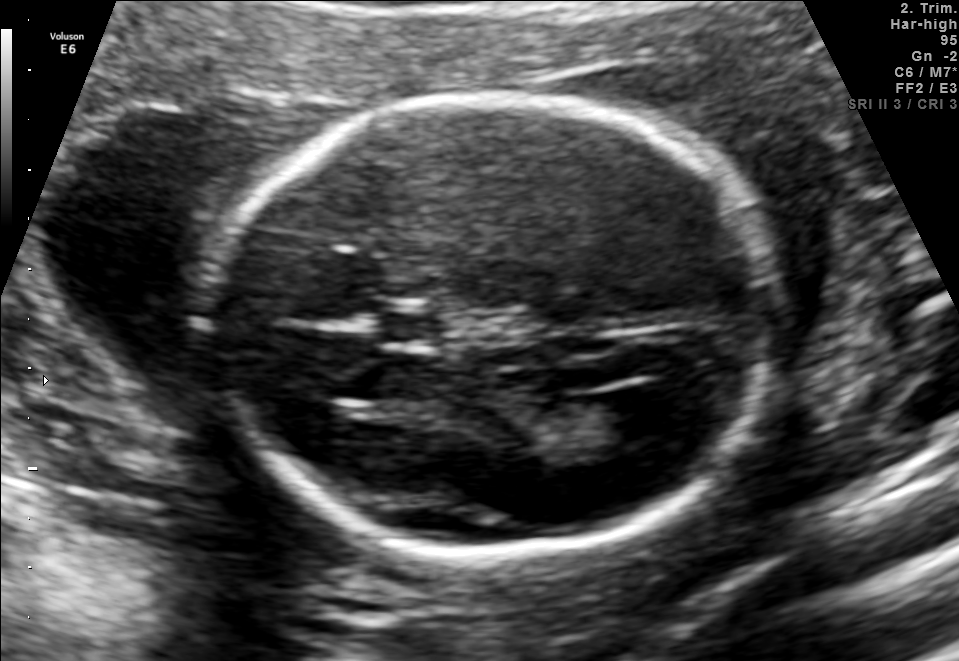
In this fetal brain, trans-ventricular plane, give the bounding box of the lateral ventricle.

[585,371,690,453]